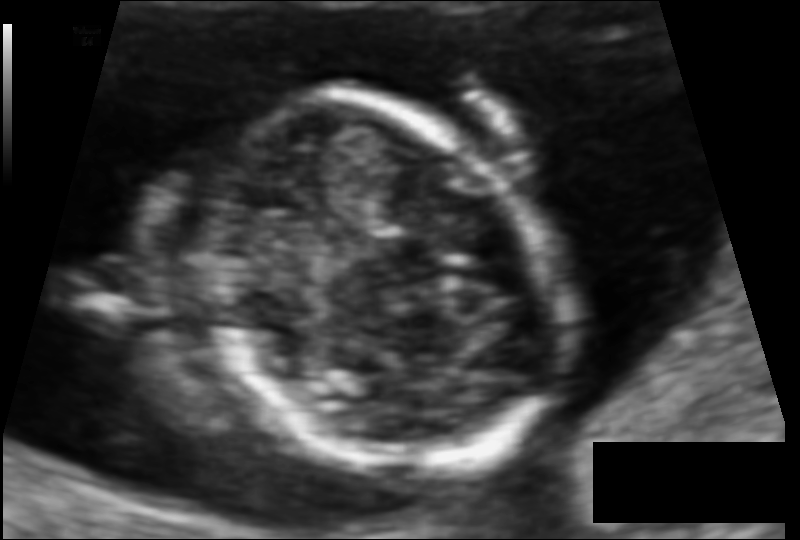
Fetal head ultrasound. Image width: 68.0 mm. Where is the fetal head?

Head bounding box: [193,99,567,471]